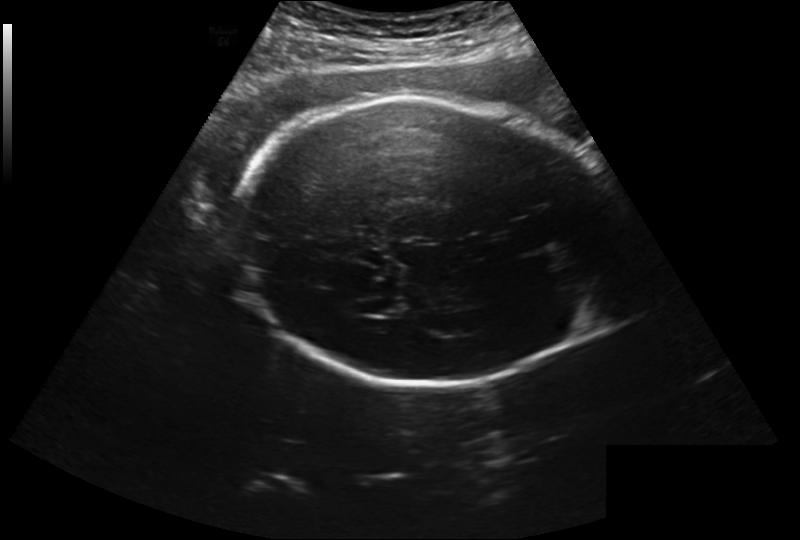
In this fetal head ultrasound, give bounding boxes for the head outline, cavum septum pellucidum (CSP), and lateral ventricle (LV), where visible. Image width: 208.3 mm.

Head: [233,97,614,387]
Lateral ventricle: [369,297,407,315]